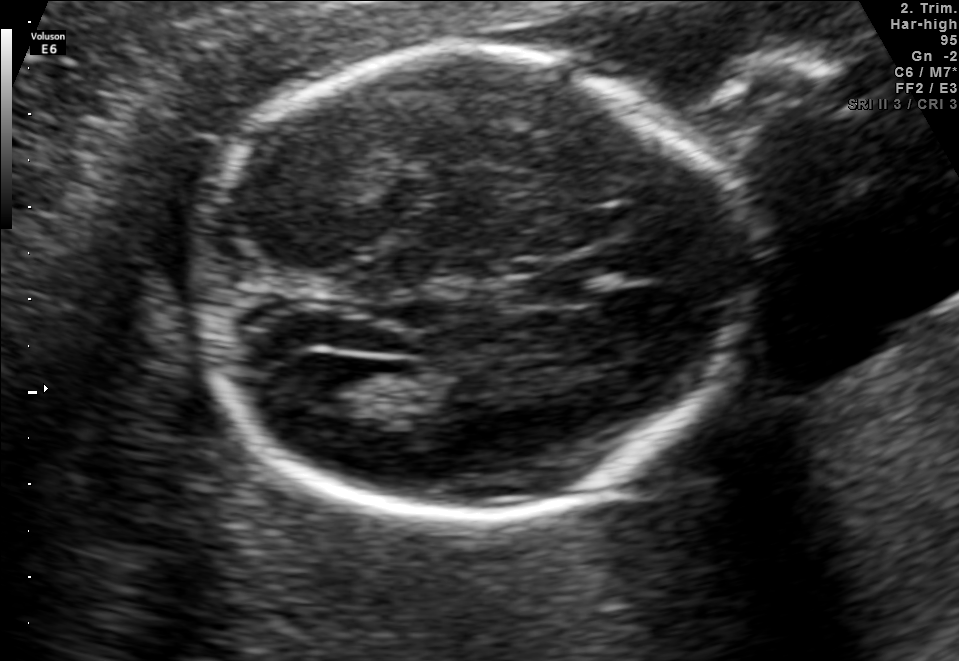
Fetal brain, trans-ventricular plane. Where is the lateral ventricle?

Lateral ventricle bounding box: [286,349,376,419]